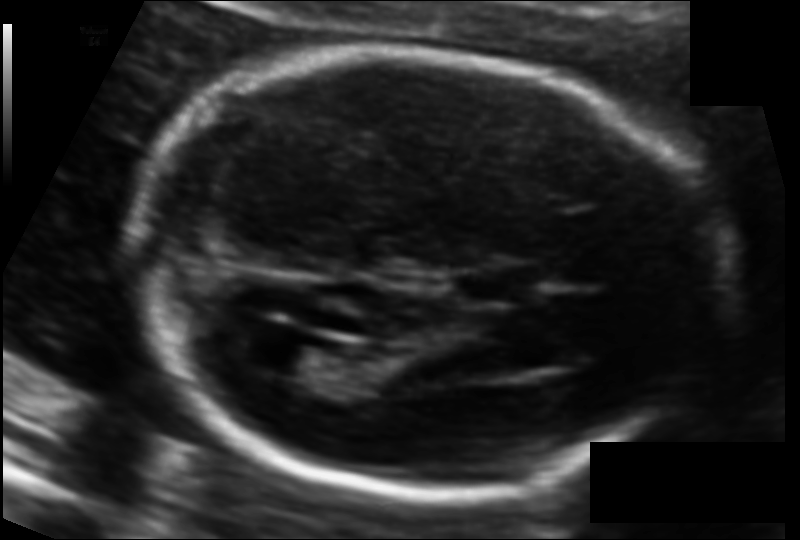
Estimate the fetal head circumference from this 2D ultrasound.

Head circumference: 174.0 mm (image width 82.9 mm).